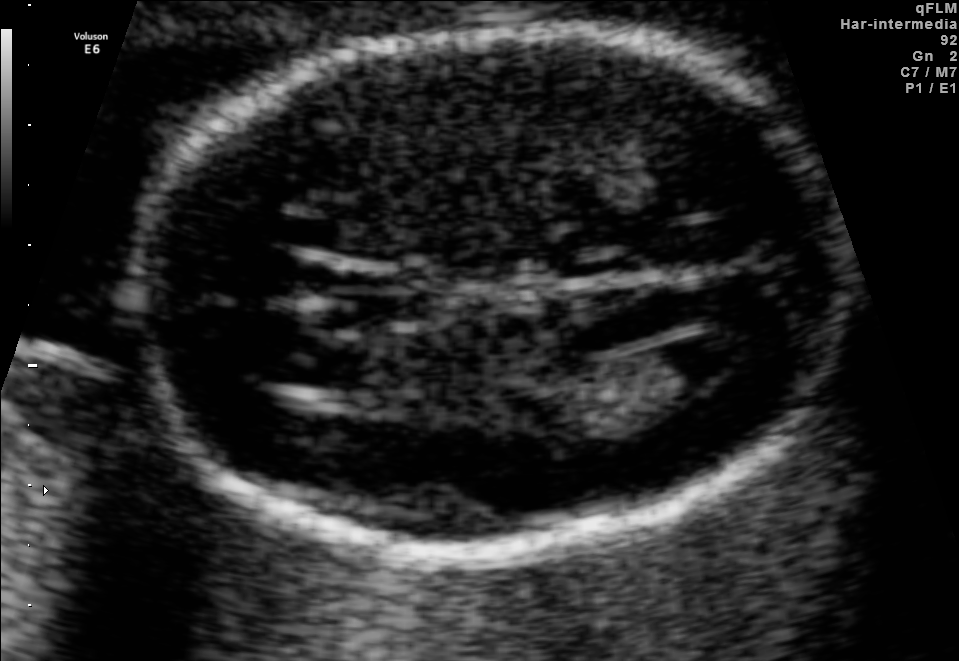
Fetal brain, trans-ventricular plane. Locate the cavum septum pellucidum.

CSP: [314,272,442,324]